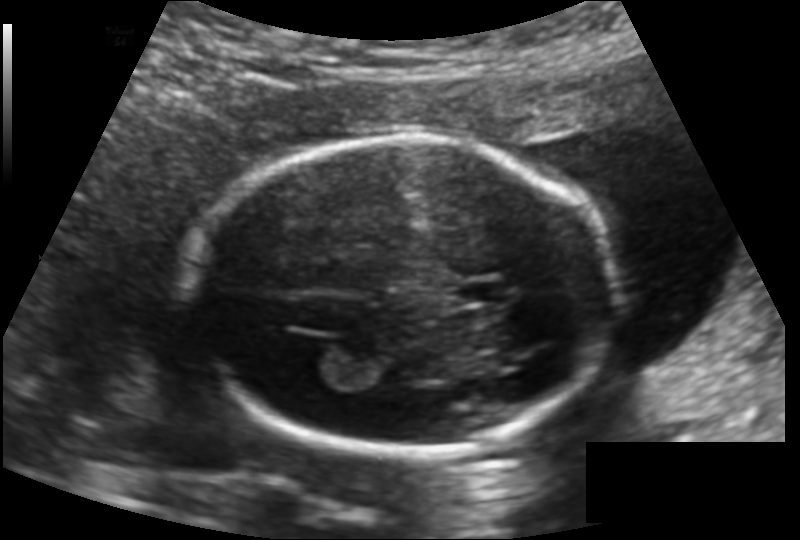
In this fetal head ultrasound, give the bounding box of the fetal head. Image width: 109.1 mm.

[192,135,615,454]